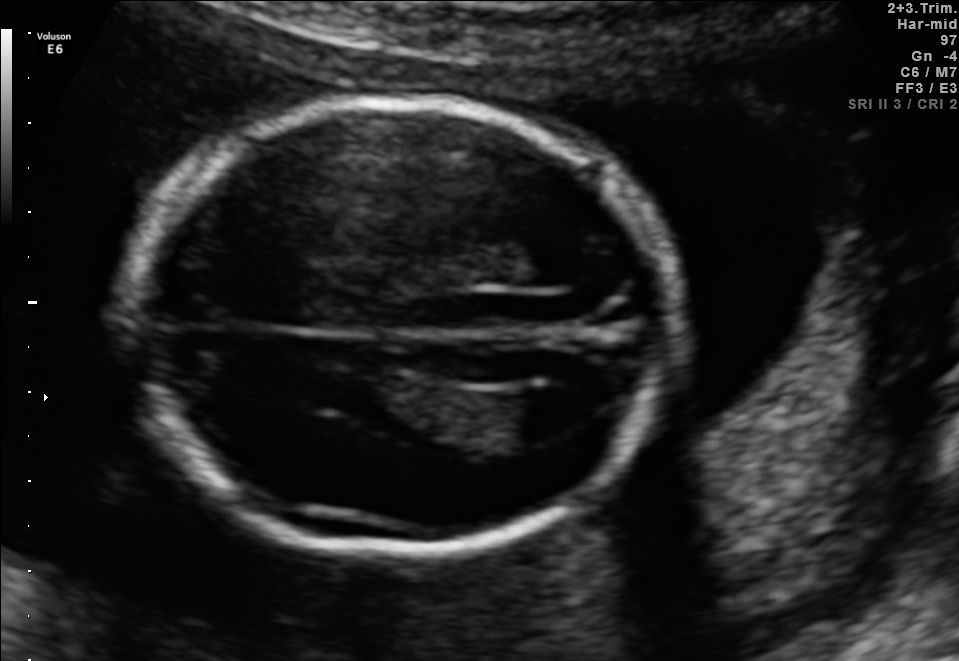
Fetal brain, trans-ventricular plane. Locate the lateral ventricle.

Lateral ventricle: [502,374,598,448]